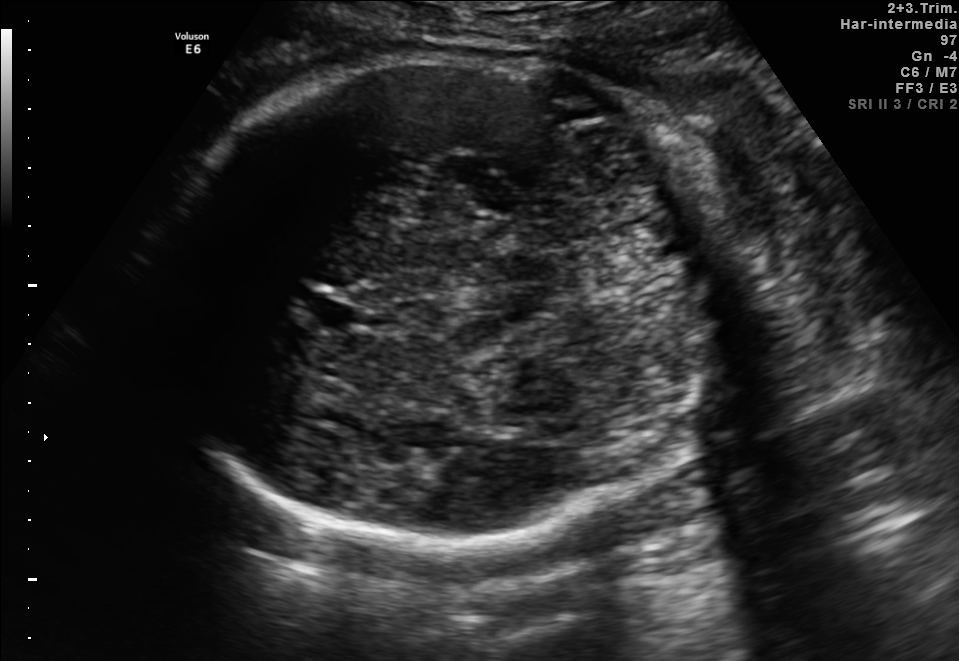
Which standard ultrasound plane is shown: fetal abdomen, fetal brain, fetal femur, fetal thorax, maternal cervix, or other? If it's fetal brain and one of the three standard brain planes (trans-thalamic, trans-cerebellum, trans-ventricular), name which.

Fetal brain (trans-thalamic plane)